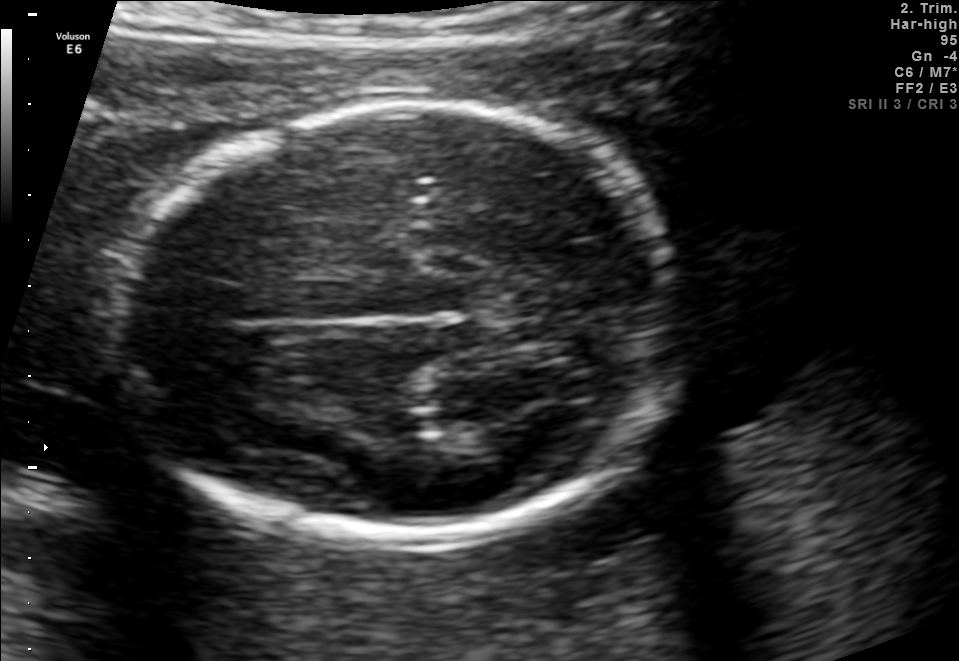
Fetal brain, trans-thalamic plane. Where is the fetal head?

Head bounding box: [115,107,678,540]